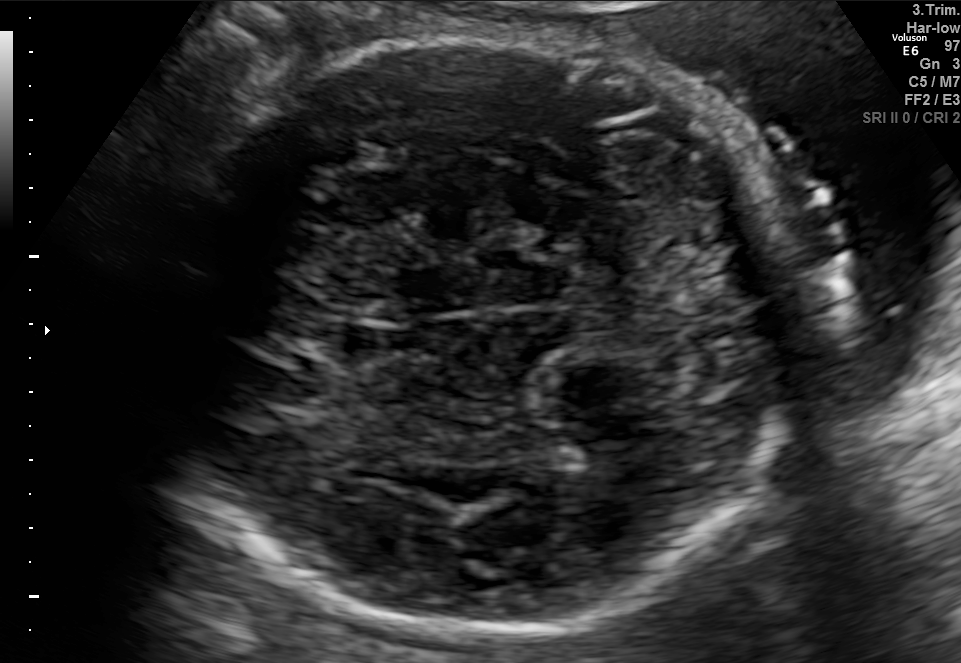
Fetal brain, trans-thalamic plane. Give [x1,y1,x2,y2] bounding boxes for each visible structure among: fetal head, CSP, LV.

Head: [164,29,795,626]